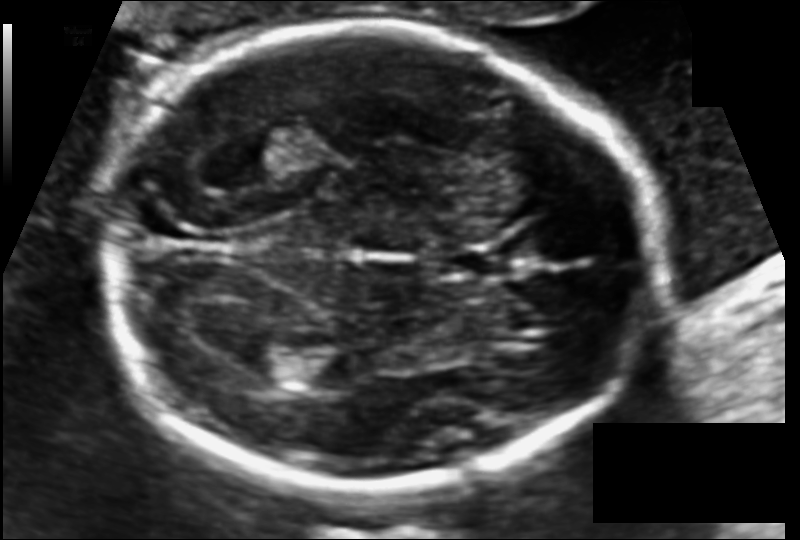
In this fetal head ultrasound, give bounding boxes for the head outline, cavum septum pellucidum (CSP), and lateral ventricle (LV), where visible. Image width: 87.7 mm.

Head: [104,25,652,490]
CSP: [438,242,513,281]
Lateral ventricle: [242,348,309,386]